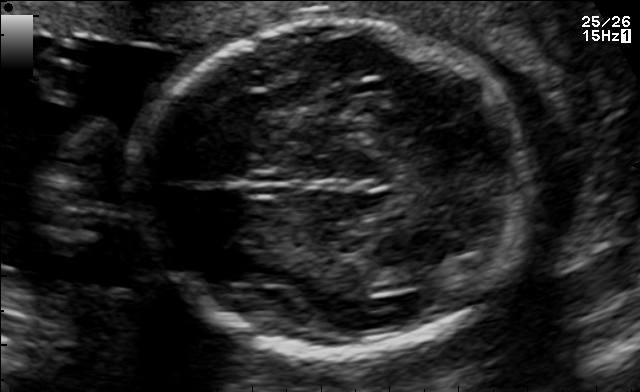
Fetal brain, trans-thalamic plane. Locate the fetal head and, if visible, the cavum septum pellucidum (CSP) and lateral ventricle (LV). Give bounding boxes as [x1,y1,x2,y2].

Head: [137,23,523,354]